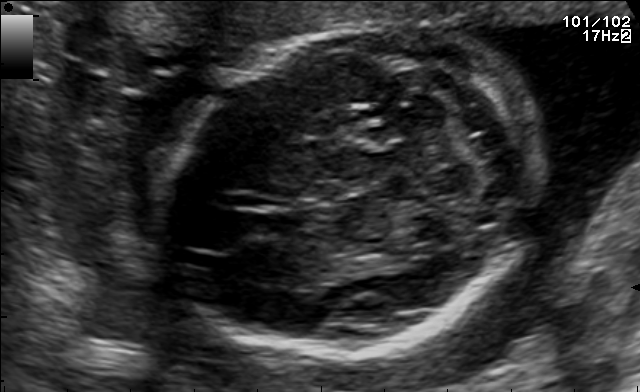
In this fetal brain, trans-cerebellum plane, give the bounding box of the fetal head.

[168,27,532,354]